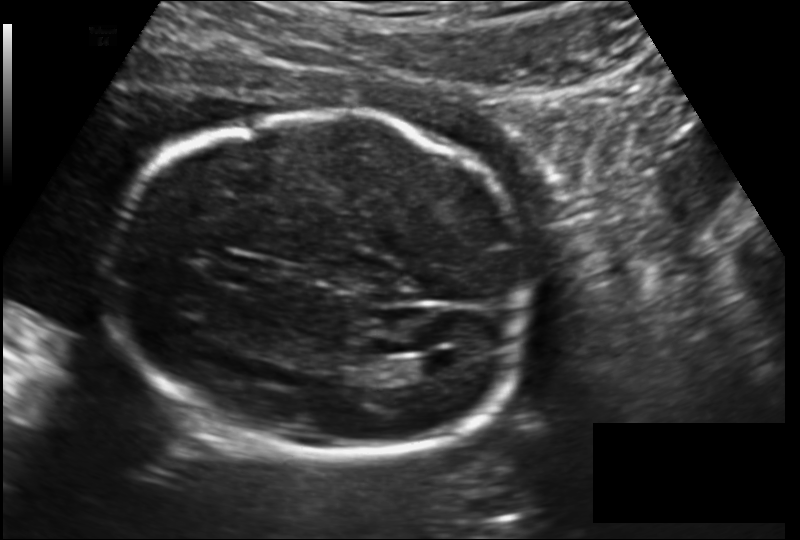
Measure the fetal head circumference shown in this ultrasound image. Image width: 125.8 mm.

Head circumference: 192.6 mm.